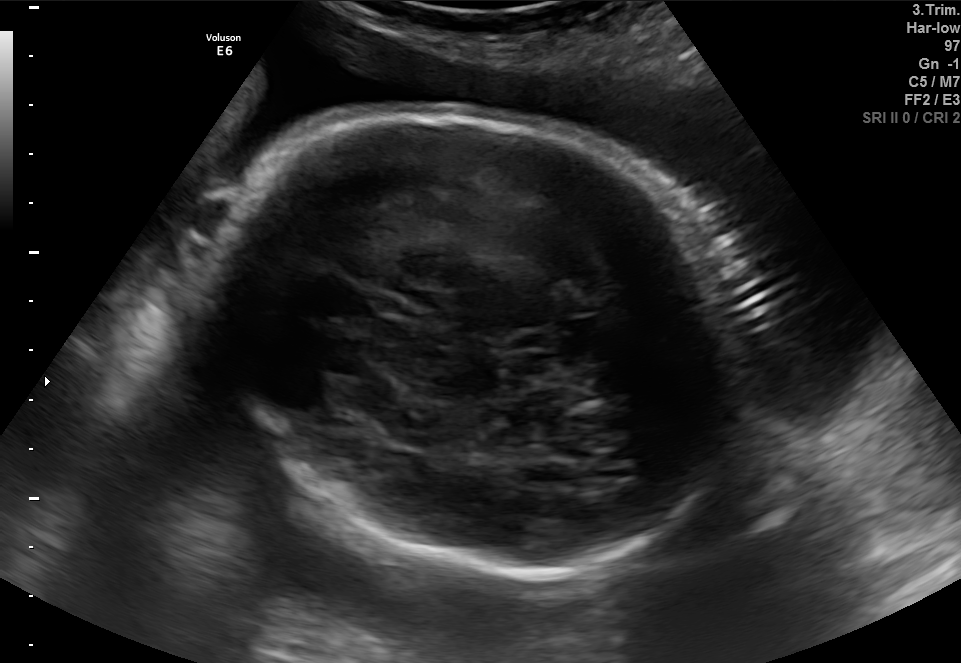
Fetal brain, trans-thalamic plane. Where is the fetal head?

Head bounding box: [190,107,763,578]